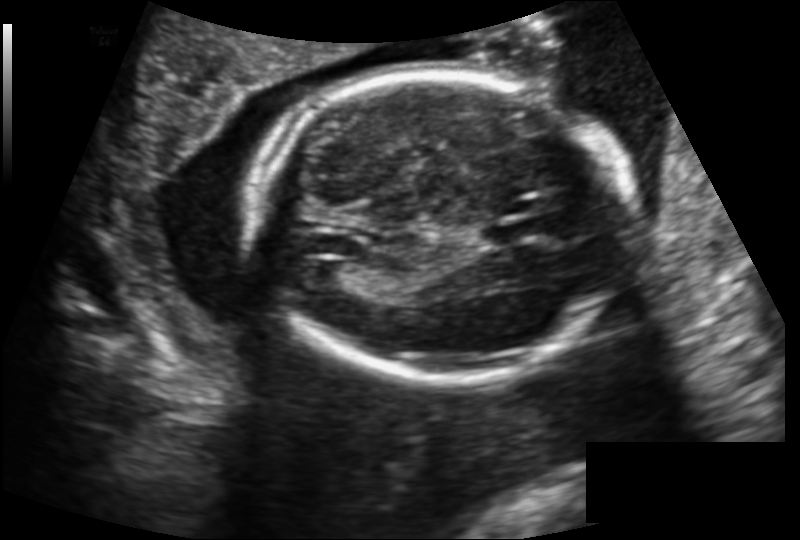
In this fetal head ultrasound, give the bounding box of the cavum septum pellucidum. Image width: 127.5 mm.

[480,216,536,248]